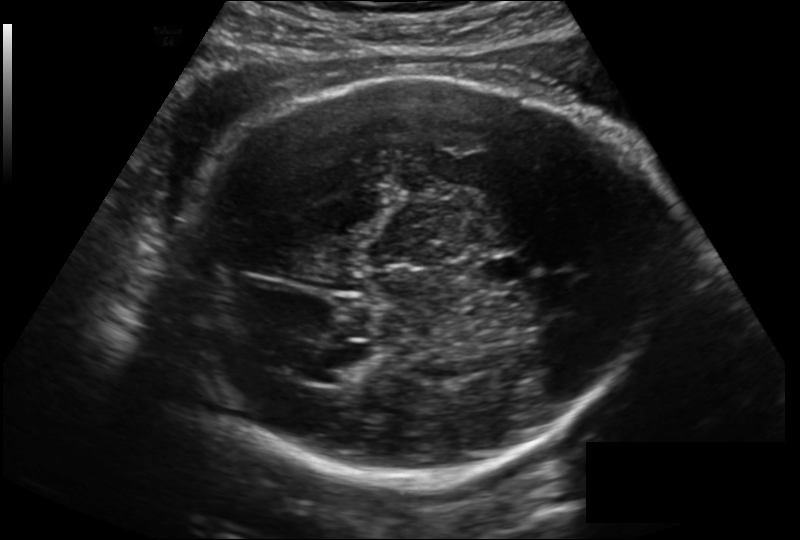
Fetal head ultrasound. Image width: 159.3 mm. Locate the cavum septum pellucidum.

CSP: [474,246,532,293]